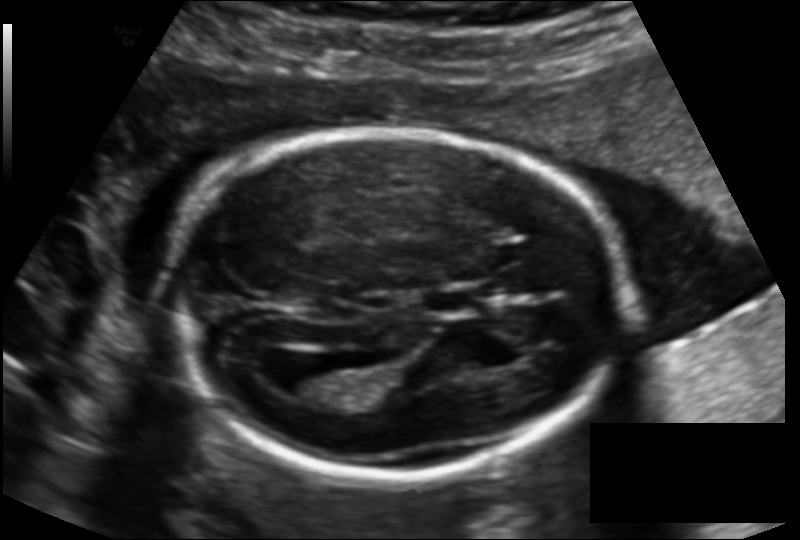
Fetal head ultrasound. Image width: 109.0 mm. Locate the fetal head and, if visible, the cavum septum pellucidum (CSP) and lateral ventricle (LV). Give bounding boxes as [x1,y1,x2,y2].

Head: [165,130,630,475]
CSP: [421,287,477,315]
Lateral ventricle: [279,354,353,405]